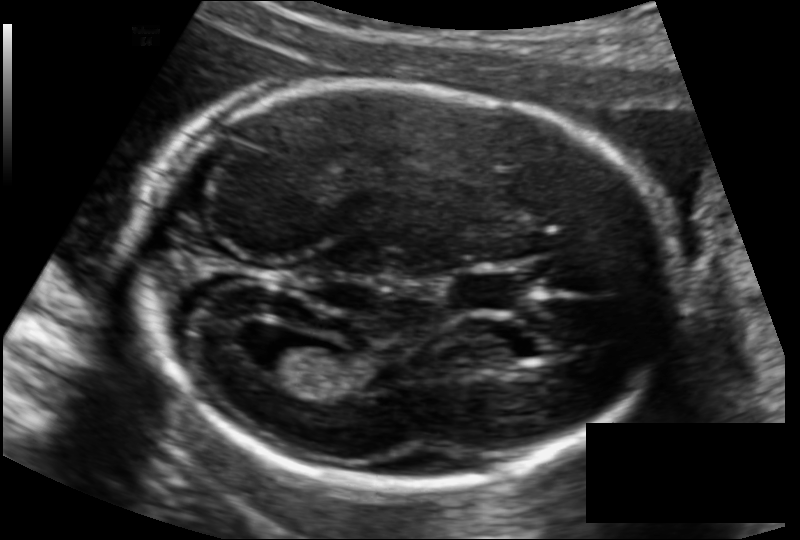
Fetal head ultrasound. Image width: 97.7 mm. Locate the fetal head.

Head: [138,87,669,484]